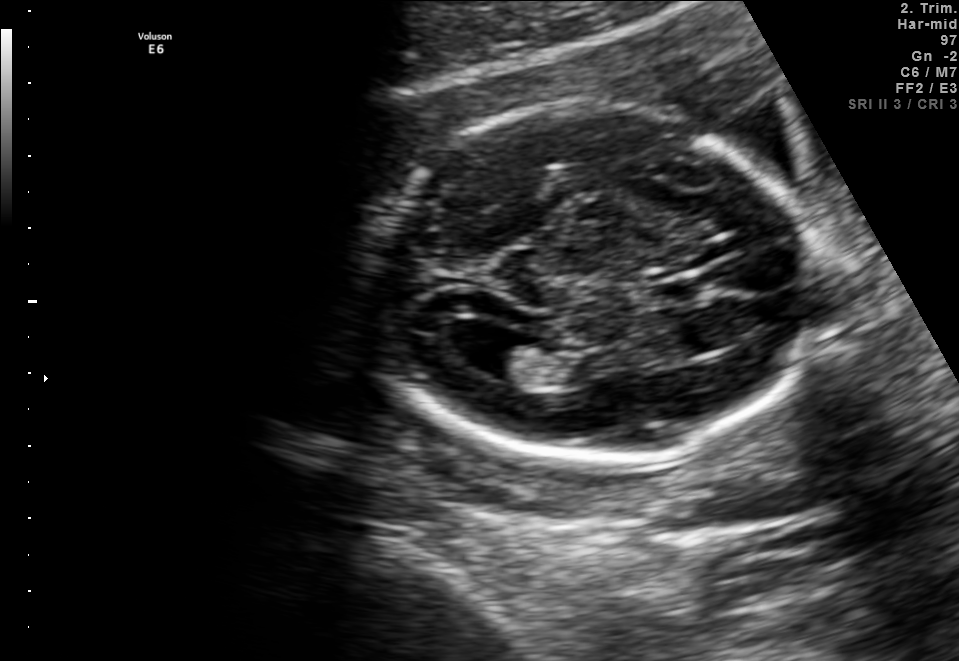
Fetal brain, trans-ventricular plane. Give [x1,y1,x2,y2] bounding boxes for each visible structure among: fetal head, CSP, LV.

Head: [358,104,831,475]
CSP: [646,273,717,308]
Lateral ventricle: [453,315,535,385]